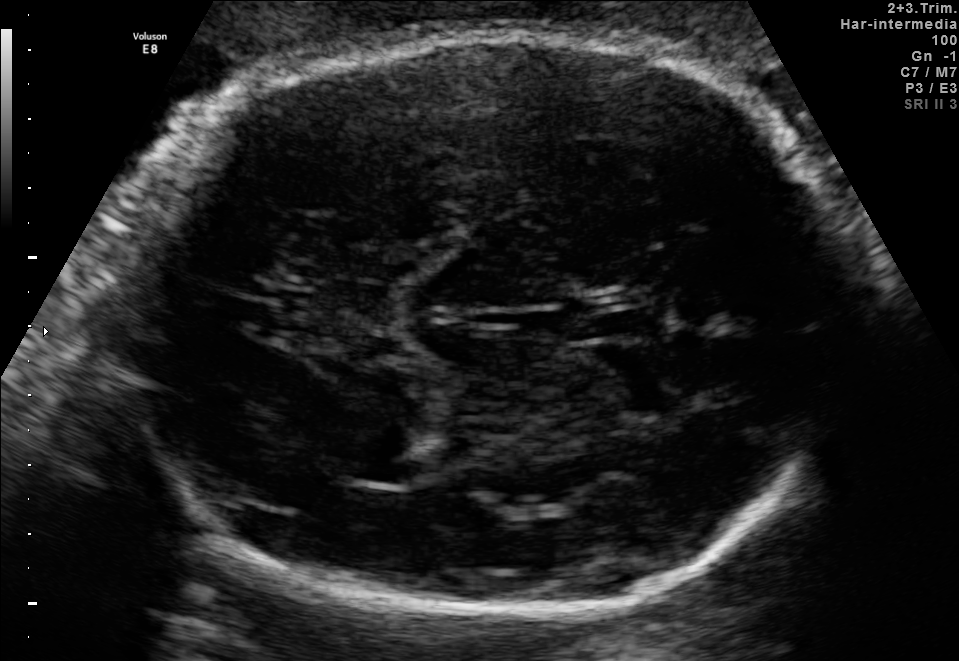
Fetal brain, trans-thalamic plane. Locate the fetal head and, if visible, the cavum septum pellucidum (CSP) and lateral ventricle (LV). Give bounding boxes as [x1,y1,x2,y2].

Head: [117,34,854,617]
CSP: [581,307,639,342]
Lateral ventricle: [346,451,419,489]